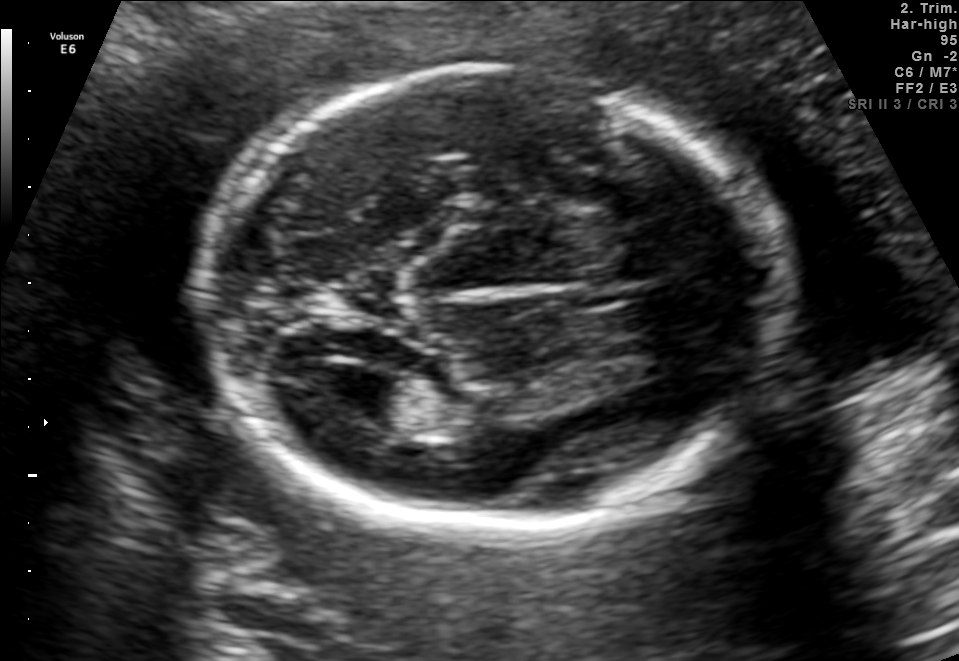
Fetal brain, trans-ventricular plane. Where is the cavum septum pellucidum?

CSP bounding box: [575,259,668,311]